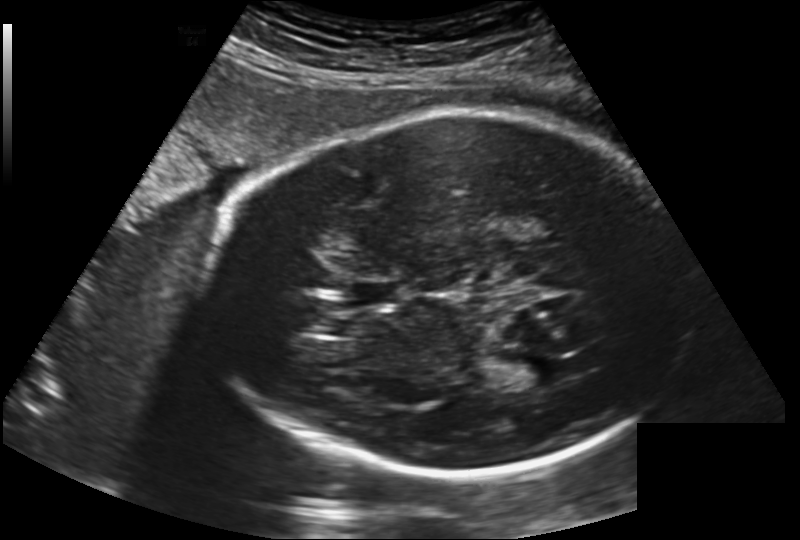
What is the fetal head circumference? Image width is 161.7 mm.

277.6 mm